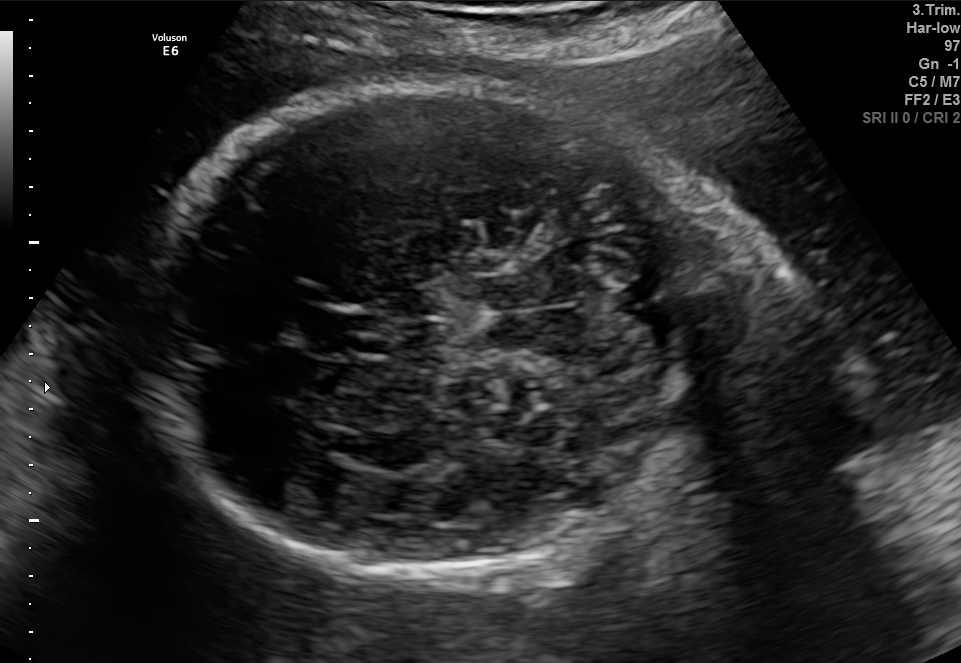
Fetal brain, trans-cerebellum plane. Where is the fetal head?

Head bounding box: [146,81,723,578]